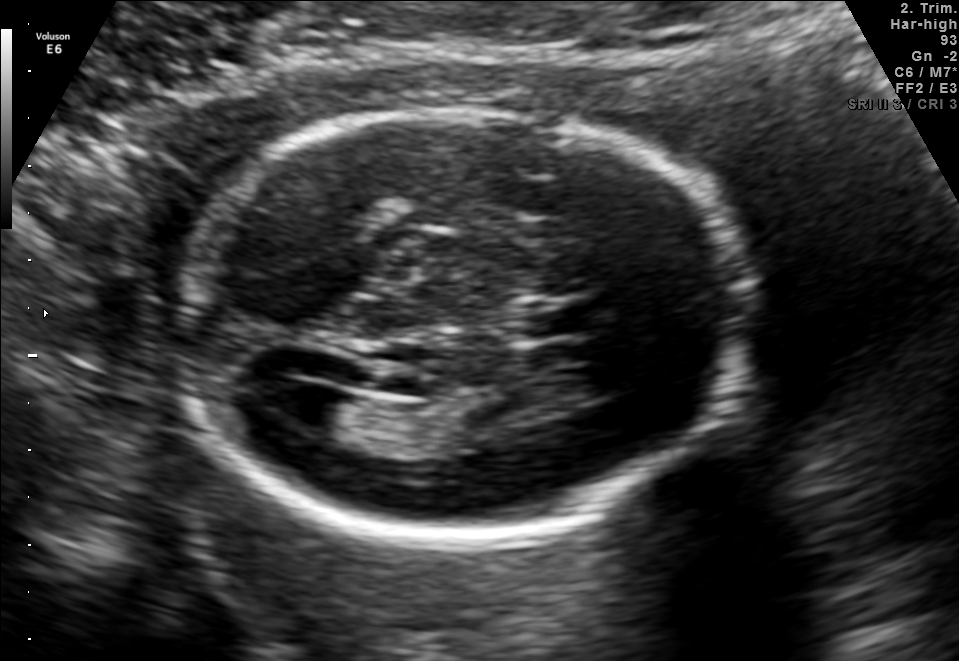
This is a 2D ultrasound frame. Does it show fetal abdomen, fetal brain, fetal femur, fetal thorax, maternal cervix, or other? If it's fetal brain and one of the three standard brain planes (trans-thalamic, trans-cerebellum, trans-ventricular), name which.

Fetal brain (trans-ventricular plane)